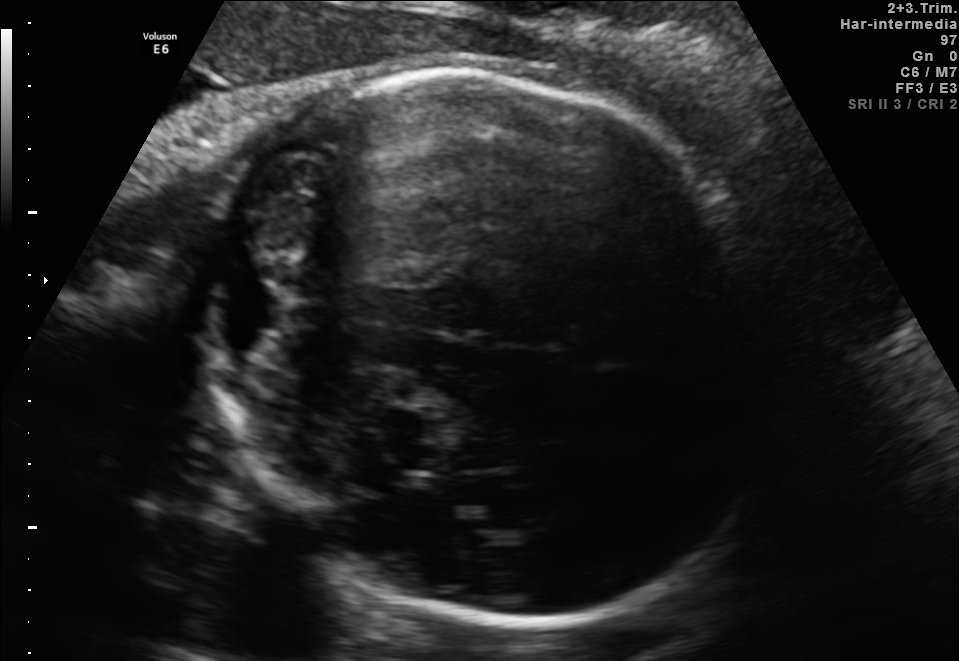
In this fetal brain, trans-cerebellum plane, give bounding boxes for the head outline, cavum septum pellucidum (CSP), and lateral ventricle (LV), where visible.

Head: [209,73,772,626]